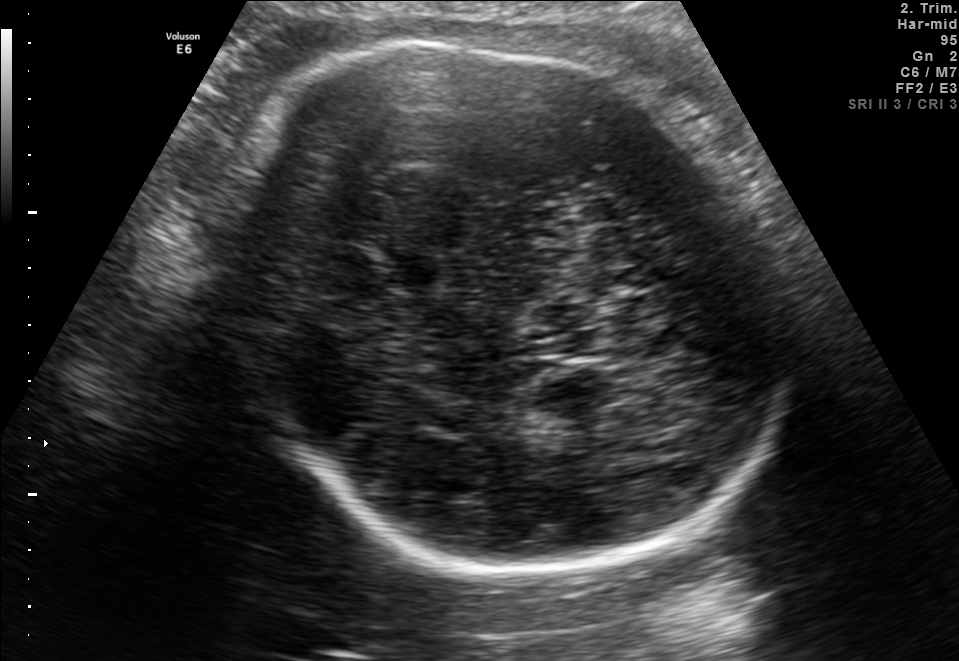
Fetal brain, trans-thalamic plane. Where is the fetal head?

Head bounding box: [219,31,778,576]